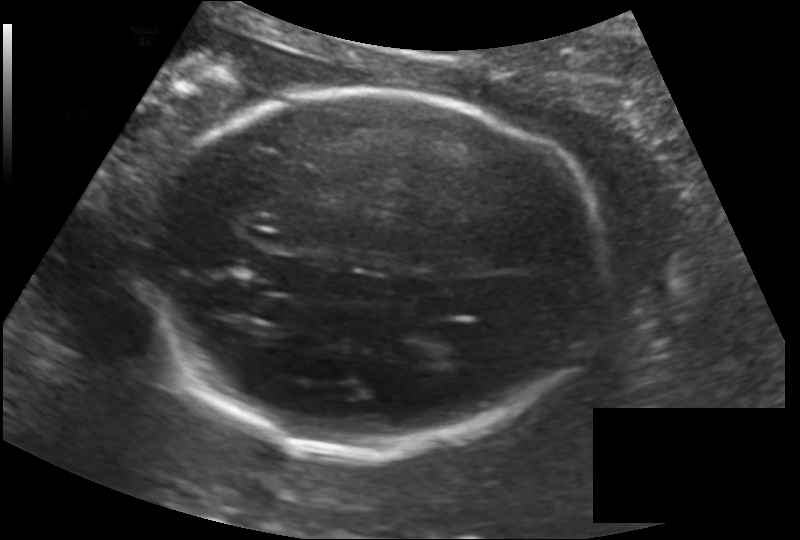
Fetal head ultrasound. Image width: 136.3 mm. Locate the fetal head and, if visible, the cavum septum pellucidum (CSP) and lateral ventricle (LV). Give bounding boxes as [x1,y1,x2,y2].

Head: [148,93,599,455]